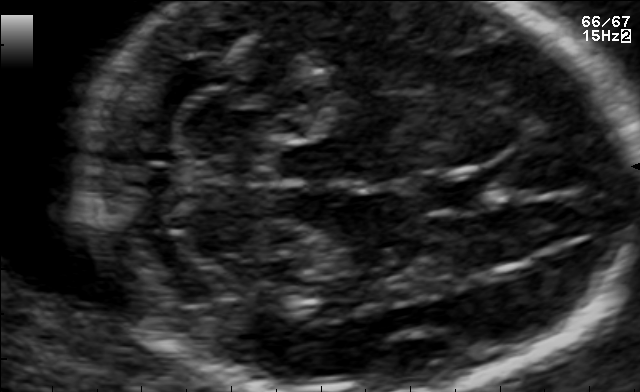
Fetal brain, trans-cerebellum plane. Locate the fetal head.

Head: [81,4,635,391]